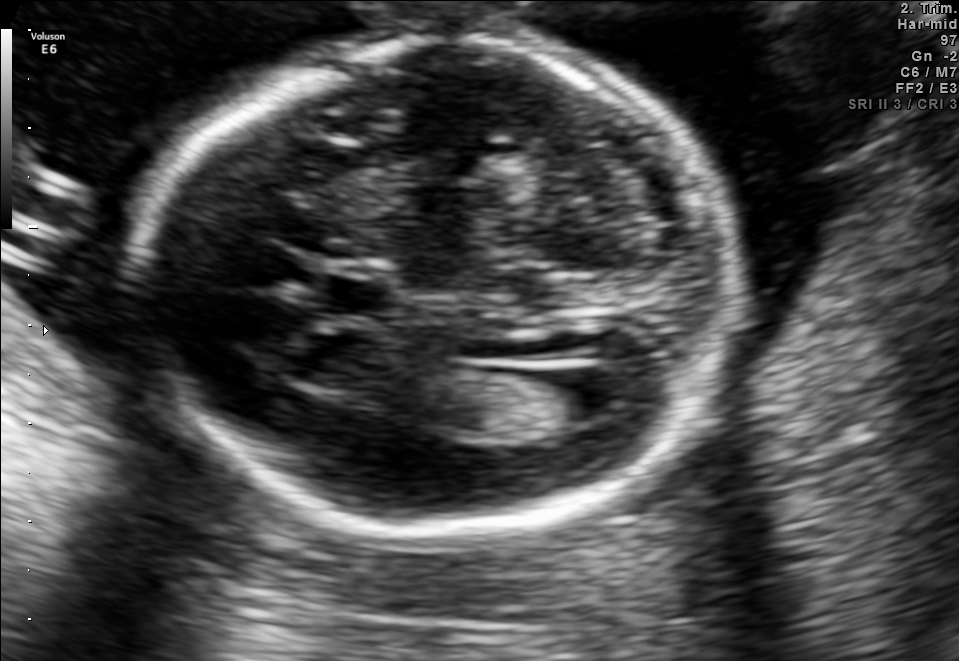
Fetal brain, trans-ventricular plane. Give [x1,y1,x2,y2] bounding boxes for each visible structure among: fetal head, CSP, LV.

Head: [134,32,743,541]
CSP: [324,277,390,315]
Lateral ventricle: [544,368,627,429]